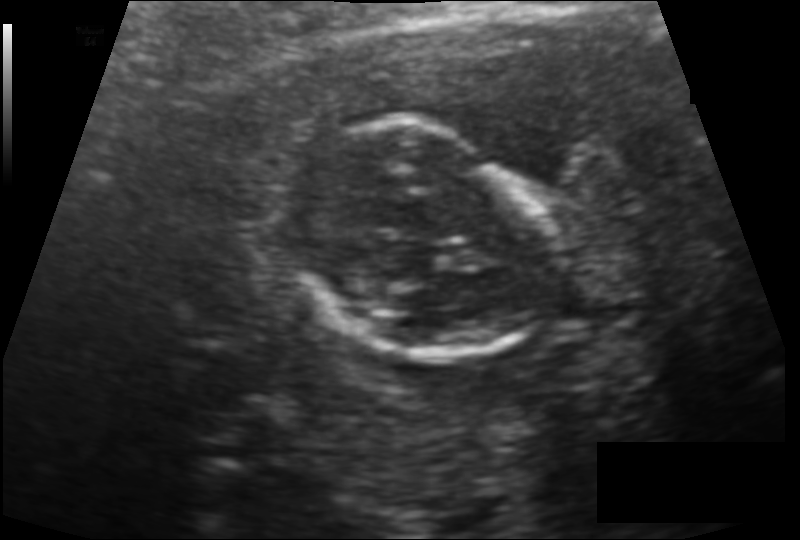
In this fetal head ultrasound, give the bounding box of the fetal head. Image width: 91.6 mm.

[283,122,552,361]